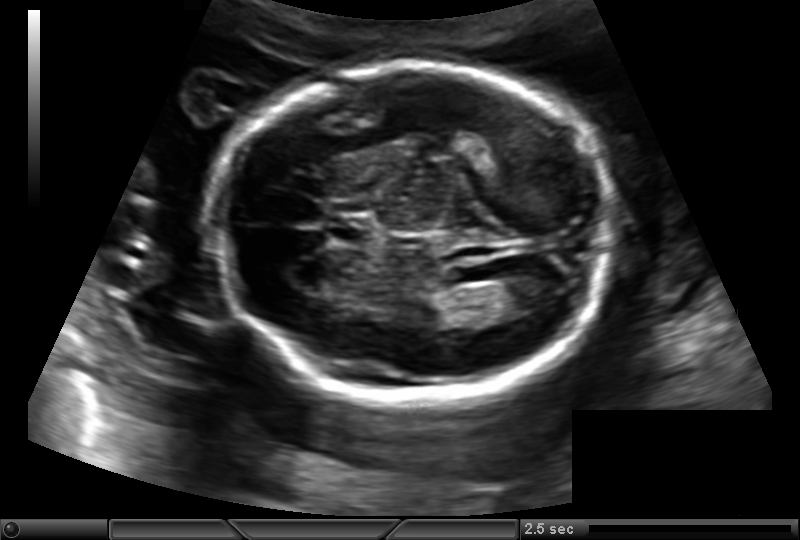
Fetal head ultrasound. Image width: 116.2 mm. Locate the fetal head and, if visible, the cavum septum pellucidum (CSP) and lateral ventricle (LV). Give bounding boxes as [x1,y1,x2,y2].

Head: [213,65,619,396]
CSP: [327,216,376,246]
Lateral ventricle: [488,271,561,320]